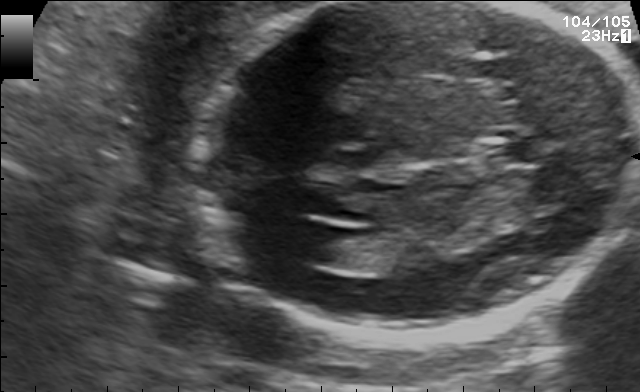
Fetal brain, trans-ventricular plane. Locate the cavum septum pellucidum (CSP) and lateral ventricle (LV), if visible. Give bounding boxes as [x1,y1,x2,y2].

CSP: [486,141,539,165]
Lateral ventricle: [278,215,349,268]